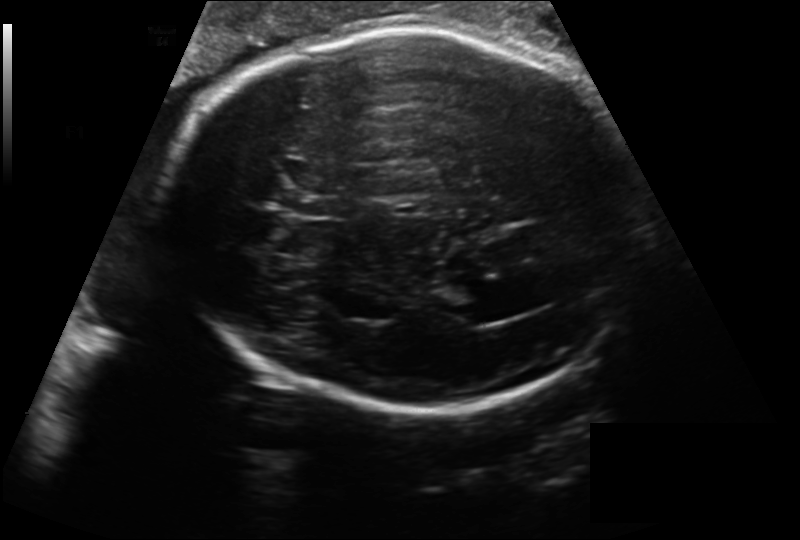
Fetal head ultrasound. Image width: 174.3 mm. Where is the lateral ventricle?

Lateral ventricle bounding box: [448,297,505,330]